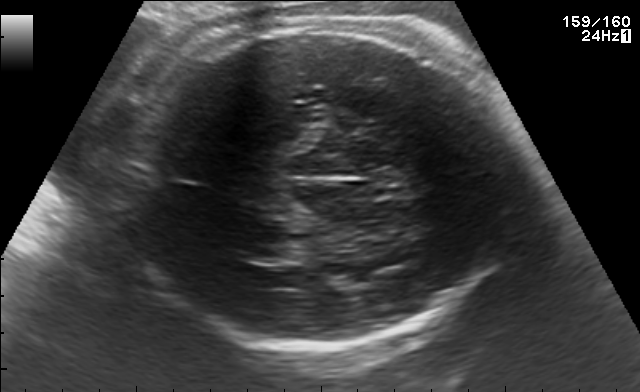
Fetal brain, trans-thalamic plane. Locate the fetal head.

Head: [115,16,526,348]